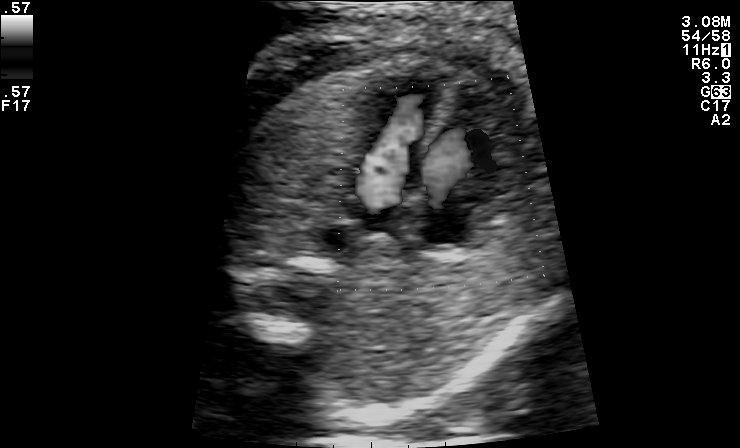
Identify the standard plane in this ultrasound image: fetal abdomen, fetal brain, fetal femur, fetal thorax, maternal cervix, or other. If it's fetal brain and one of the three standard brain planes (trans-thalamic, trans-cerebellum, trans-ventricular), name which.

Other